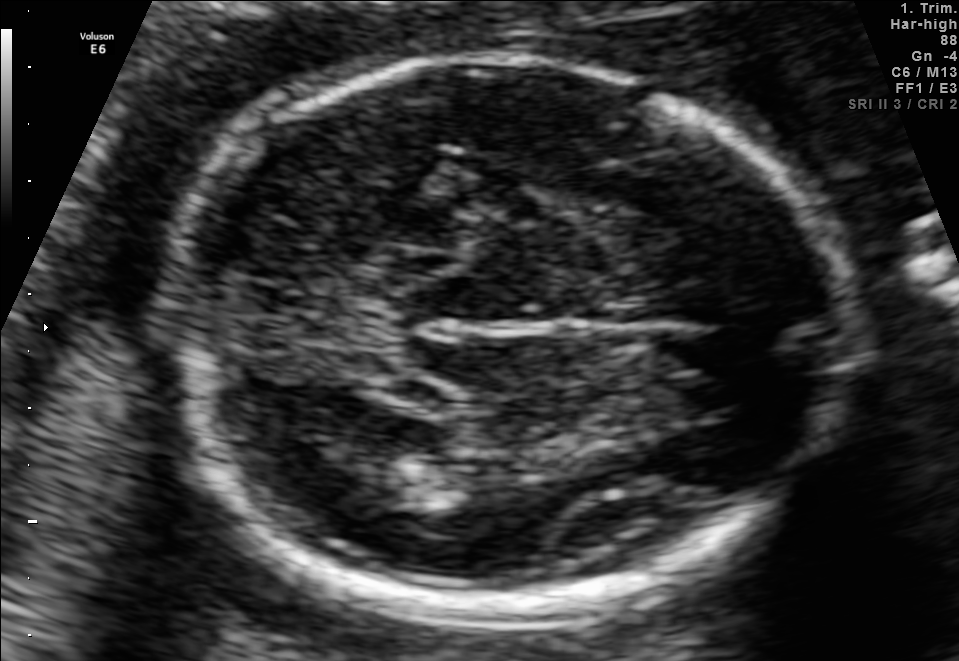
Fetal brain, trans-thalamic plane. Give [x1,y1,x2,y2] bounding boxes for each visible structure among: fetal head, CSP, LV.

Head: [164,58,853,613]